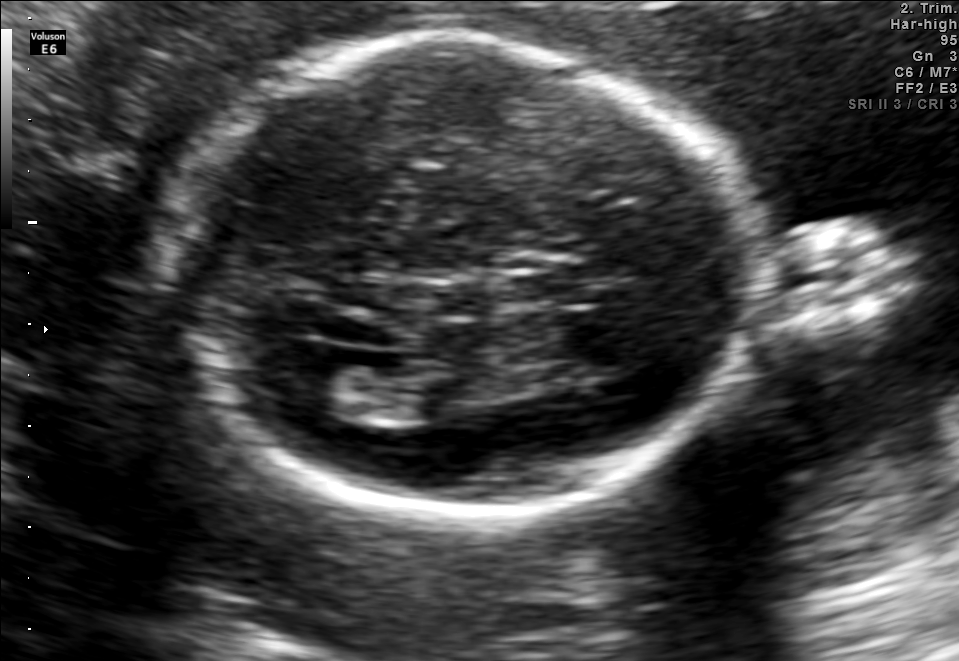
Fetal brain, trans-ventricular plane. Locate the cavum septum pellucidum.

CSP: [509,261,590,305]